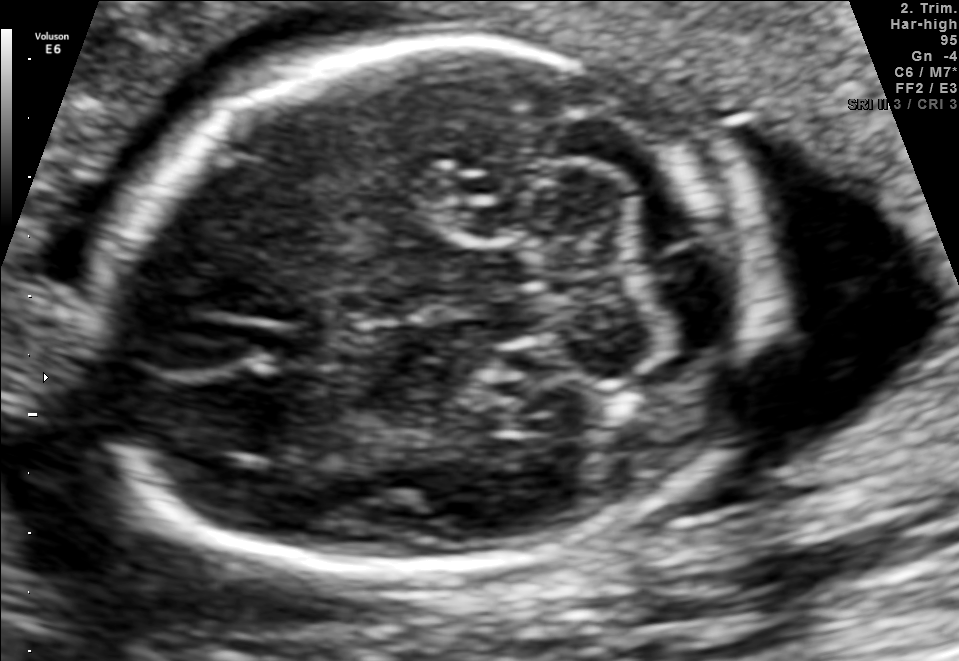
In this fetal brain, trans-cerebellum plane, give the bounding box of the fetal head.

[85,45,748,578]